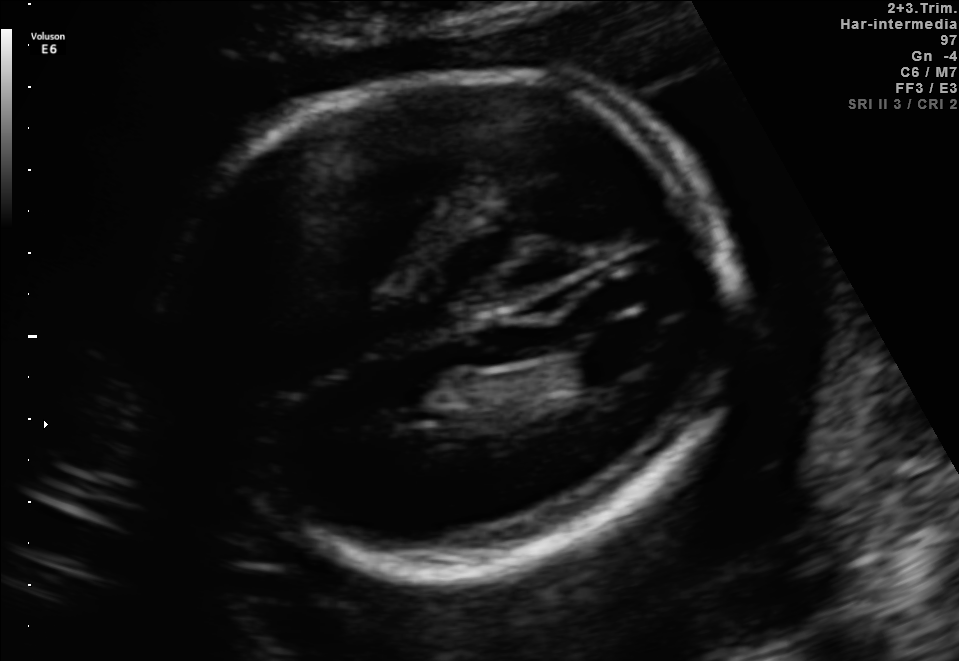
Fetal brain, trans-ventricular plane. Give [x1,y1,x2,y2] bounding boxes for each visible structure among: fetal head, CSP, LV.

Head: [159,61,758,582]